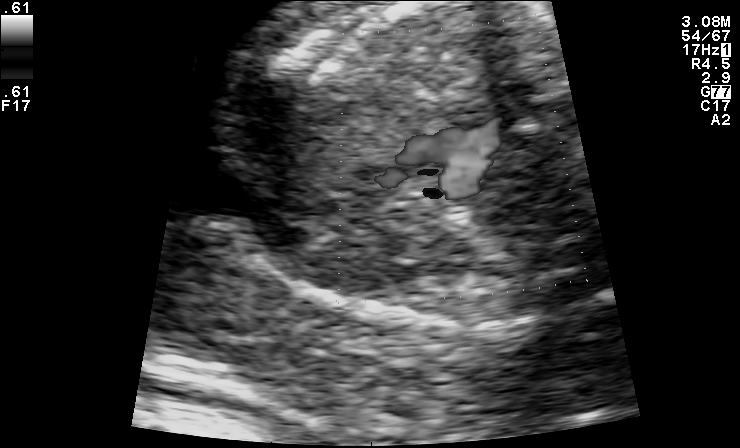
Identify the standard plane in this ultrasound image: fetal abdomen, fetal brain, fetal femur, fetal thorax, maternal cervix, or other. If it's fetal brain and one of the three standard brain planes (trans-thalamic, trans-cerebellum, trans-ventricular), name which.

Other